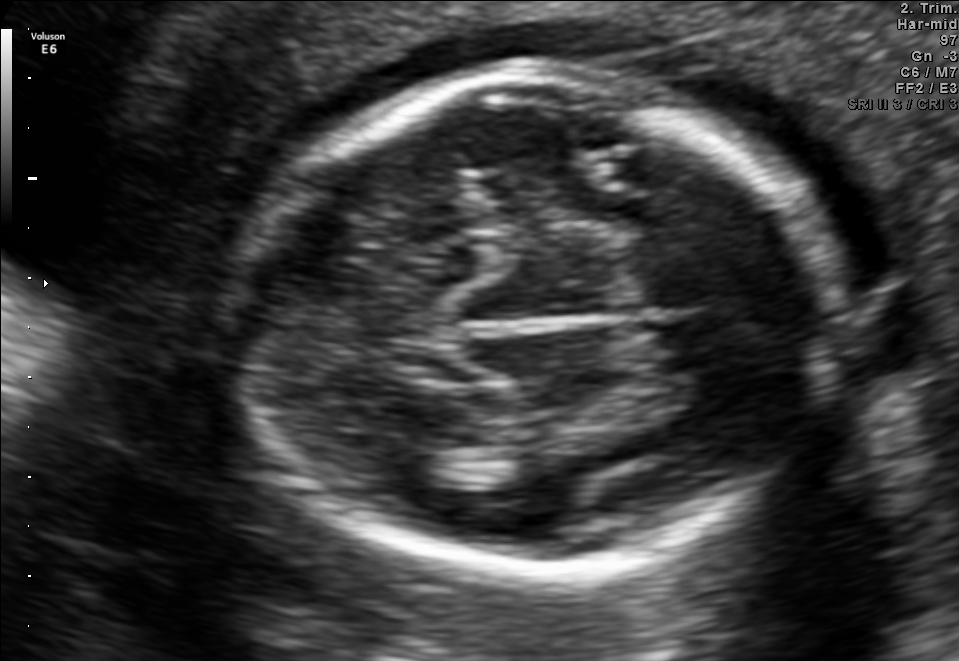
Fetal brain, trans-thalamic plane. Locate the fetal head.

Head: [233,78,838,569]